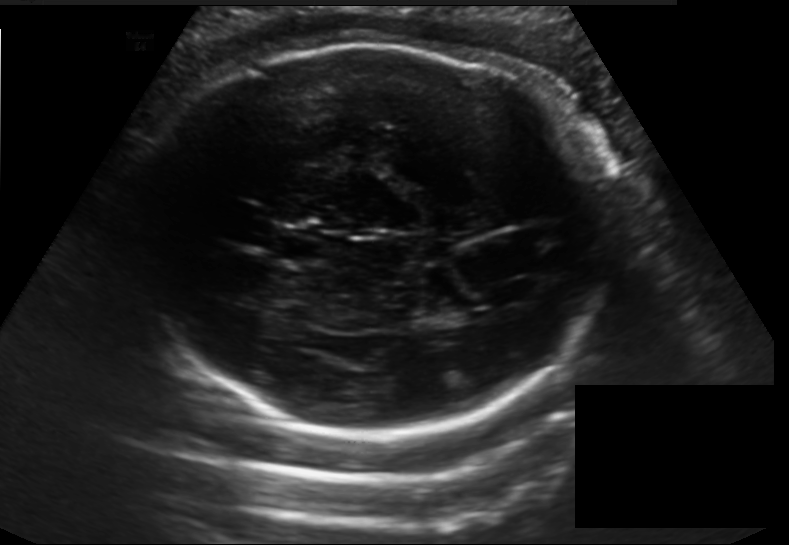
Fetal head ultrasound. Image width: 156.6 mm. Locate the cavum septum pellucidum.

CSP: [267,229,331,269]